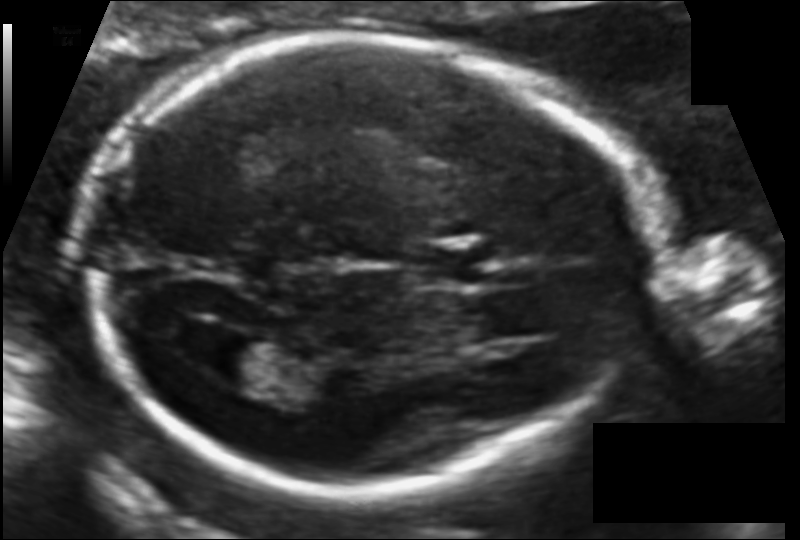
Estimate the fetal head circumference from this 2D ultrasound. Image width: 87.0 mm.

Head circumference: 179.0 mm.